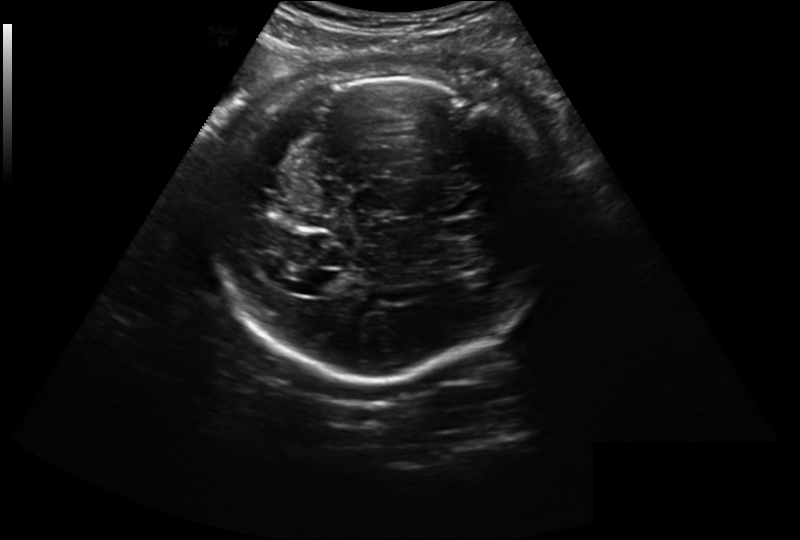
Fetal head ultrasound. Image width: 208.4 mm. Where is the lateral ventricle?

Lateral ventricle bounding box: [310,271,347,294]